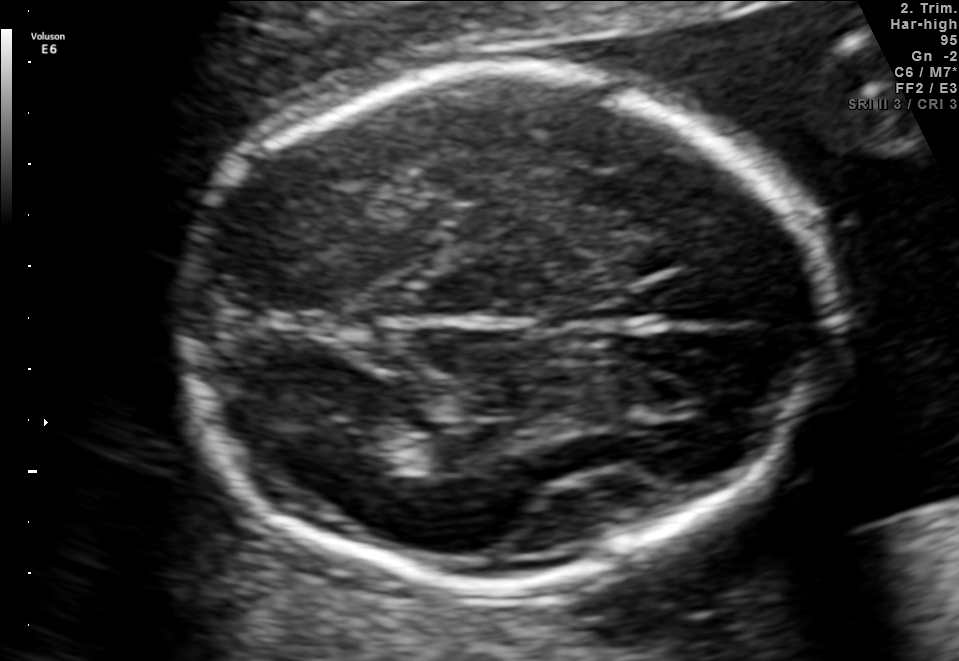
In this fetal brain, trans-thalamic plane, give bounding boxes for the head outline, cavum septum pellucidum (CSP), and lateral ventricle (LV), where visible.

Head: [177,71,828,582]
Lateral ventricle: [328,423,441,473]